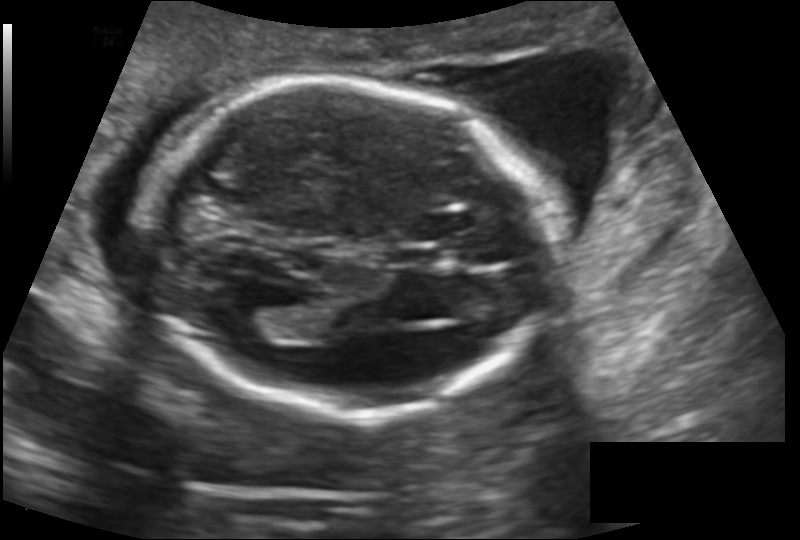
What is the fetal head circumference? Image width is 116.4 mm.

175.0 mm